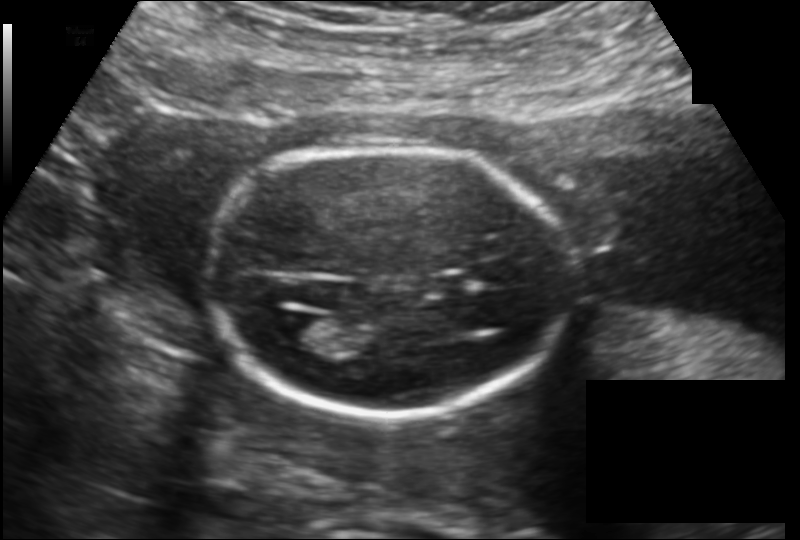
Estimate the fetal head circumference from this 2D ultrasound. Image width: 119.1 mm.

Head circumference: 156.6 mm.